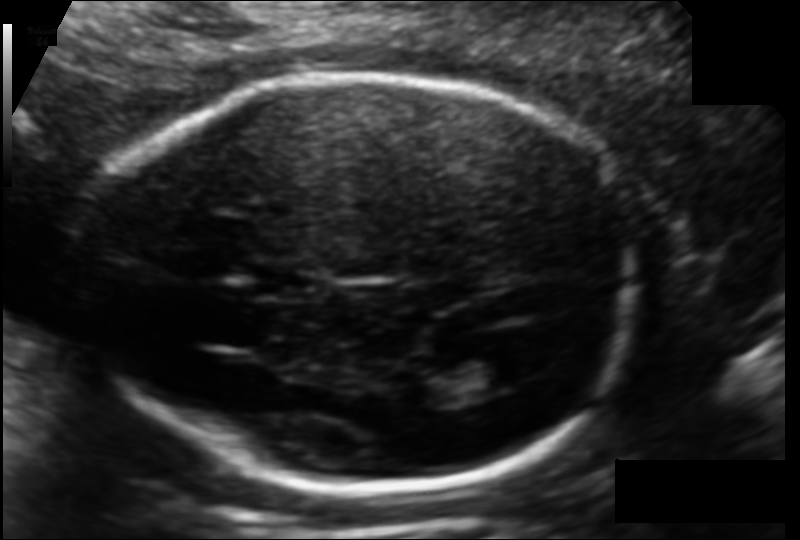
Fetal head ultrasound. Image width: 90.5 mm. Where is the fetal head?

Head bounding box: [88,78,632,490]